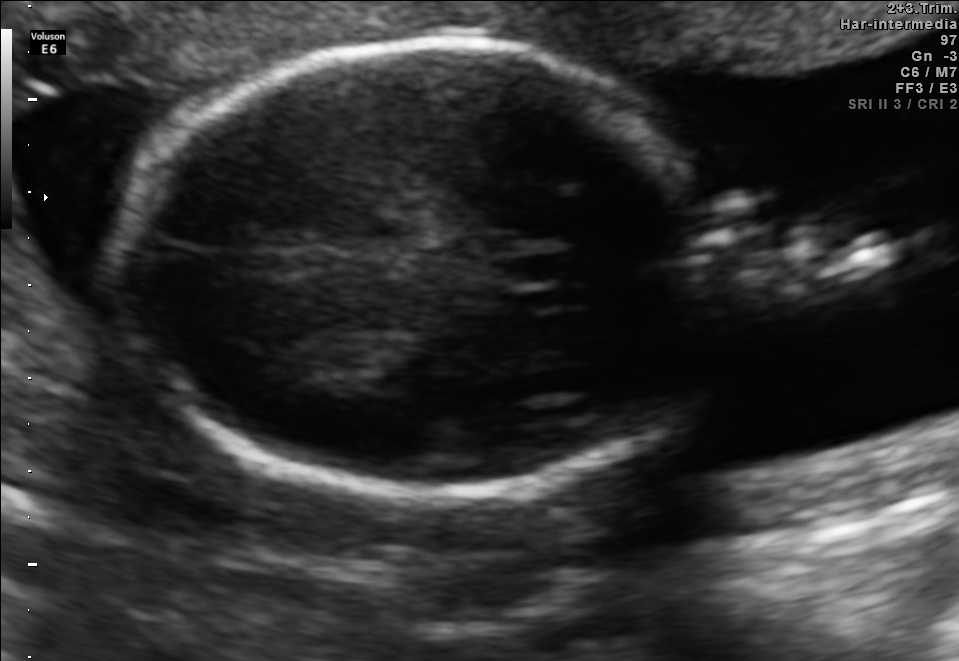
In this fetal brain, trans-thalamic plane, give bounding boxes for the head outline, cavum septum pellucidum (CSP), and lateral ventricle (LV), where visible.

Head: [112,44,735,489]